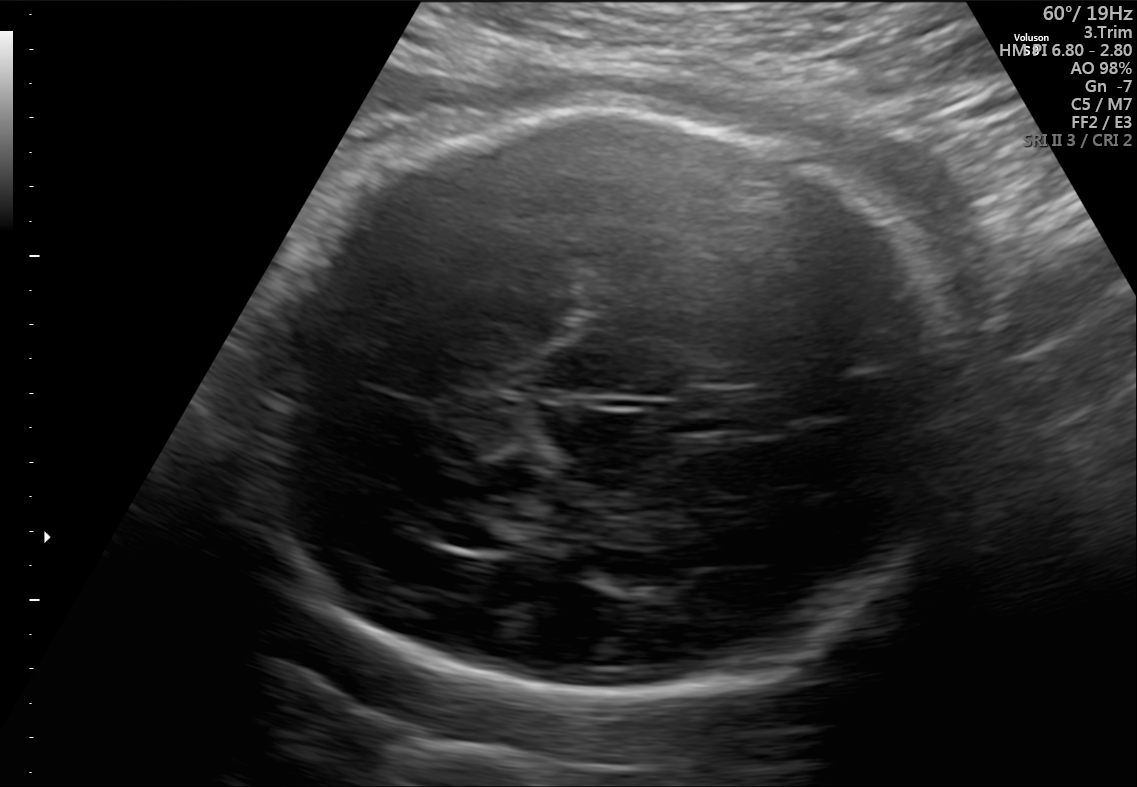
In this fetal brain, trans-thalamic plane, give the bounding box of the cavum septum pellucidum.

[680,390,757,434]